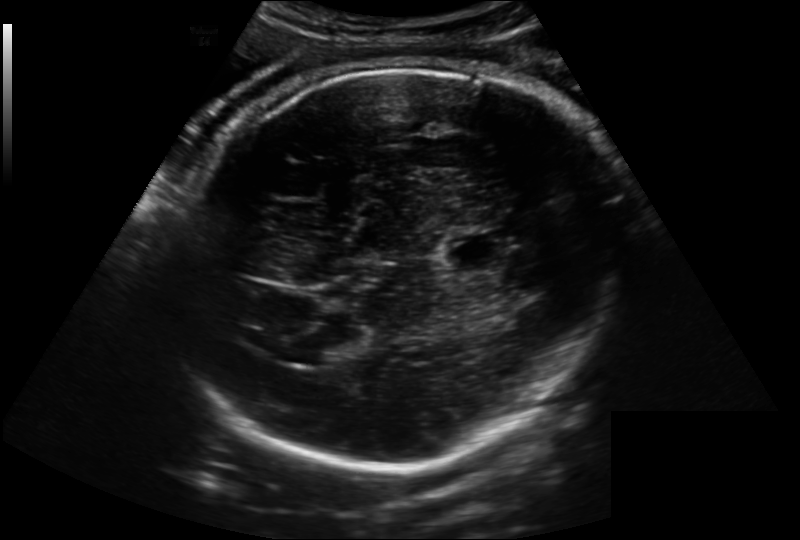
Fetal head ultrasound. Image width: 177.3 mm. Locate the fetal head and, if visible, the cavum septum pellucidum (CSP) and lateral ventricle (LV). Give bounding boxes as [x1,y1,x2,y2].

Head: [171,63,626,467]
CSP: [441,226,518,280]
Lateral ventricle: [295,334,348,367]